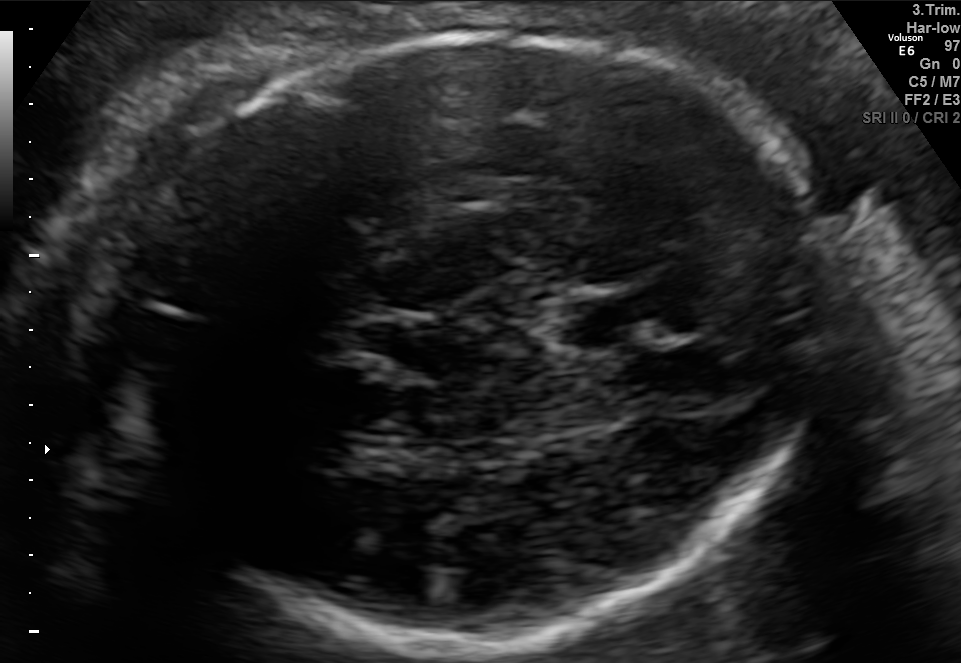
Fetal brain, trans-thalamic plane. Where is the cavum septum pellucidum?

CSP bounding box: [551,279,668,358]